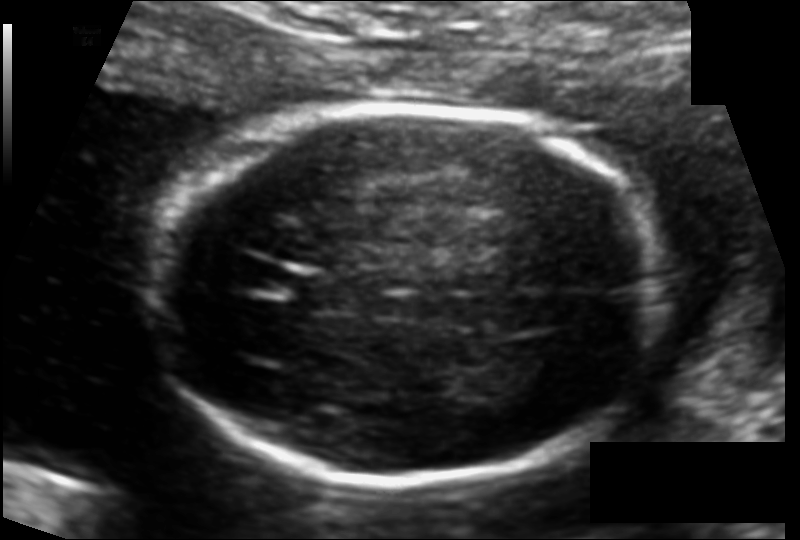
In this fetal head ultrasound, give bounding boxes for the head outline, cavum septum pellucidum (CSP), and lateral ventricle (LV), where visible. Image width: 92.3 mm.

Head: [157,109,658,483]